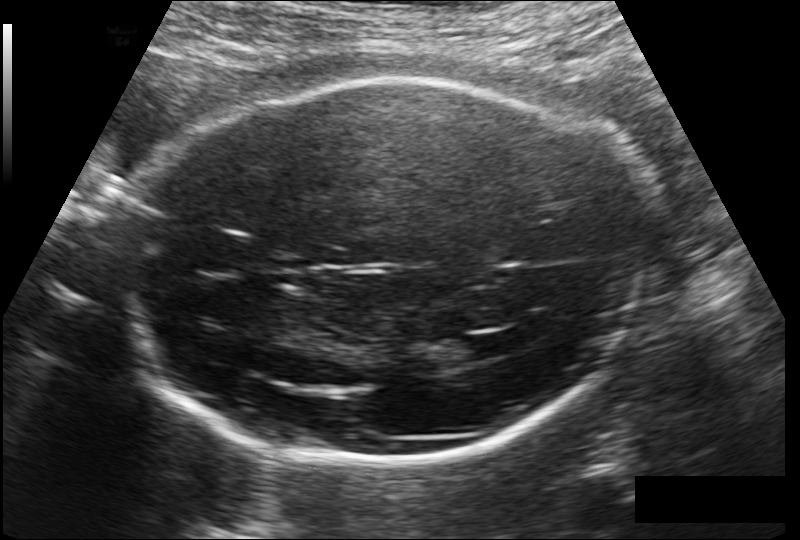
Fetal head ultrasound. Image width: 142.1 mm. Locate the lateral ventricle.

Lateral ventricle: [441,334,492,366]